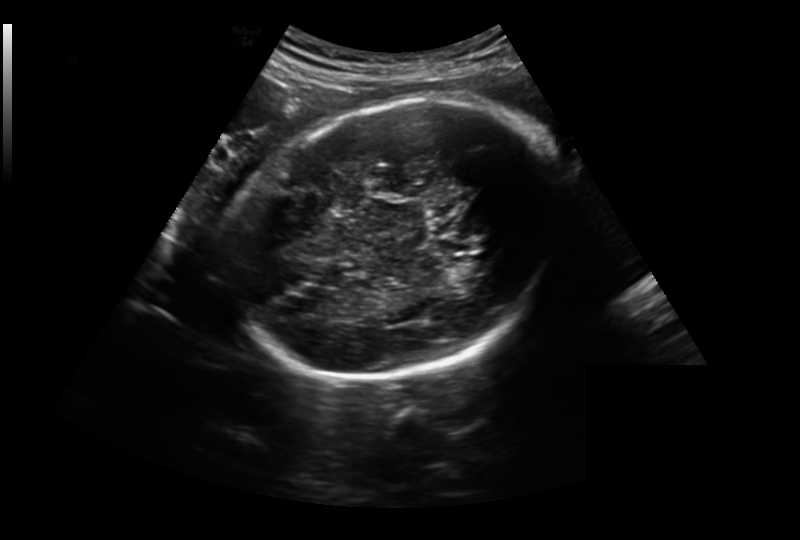
In this fetal head ultrasound, give the bounding box of the fetal head. Image width: 206.9 mm.

[234,100,564,377]